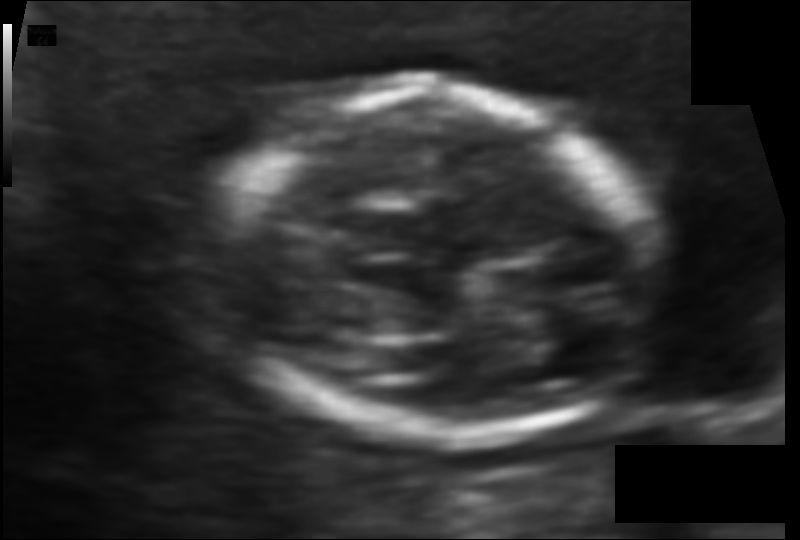
From this fetal ultrasound, estimate the head circumference (image width 66.1 mm).

Head circumference: 103.7 mm.